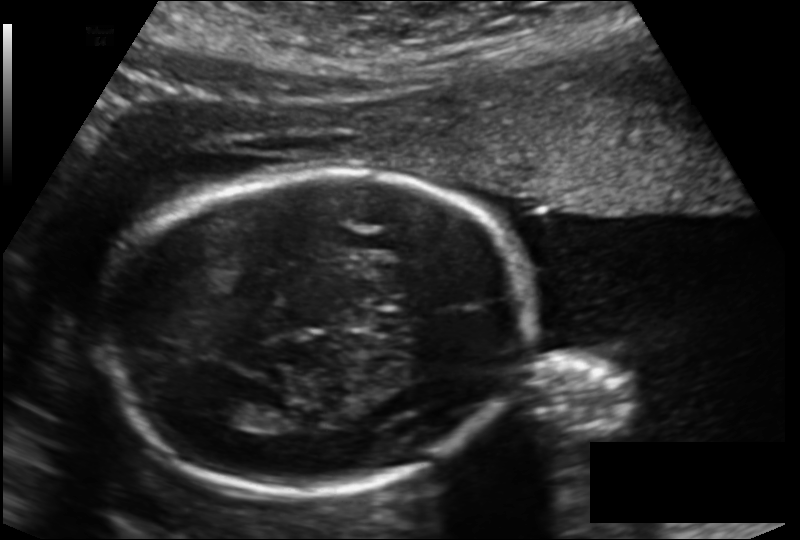
Fetal head ultrasound. Image width: 123.8 mm. Locate the fetal head and, if visible, the cavum septum pellucidum (CSP) and lateral ventricle (LV). Give bounding boxes as [x1,y1,x2,y2].

Head: [108,172,531,494]
Lateral ventricle: [201,394,262,429]